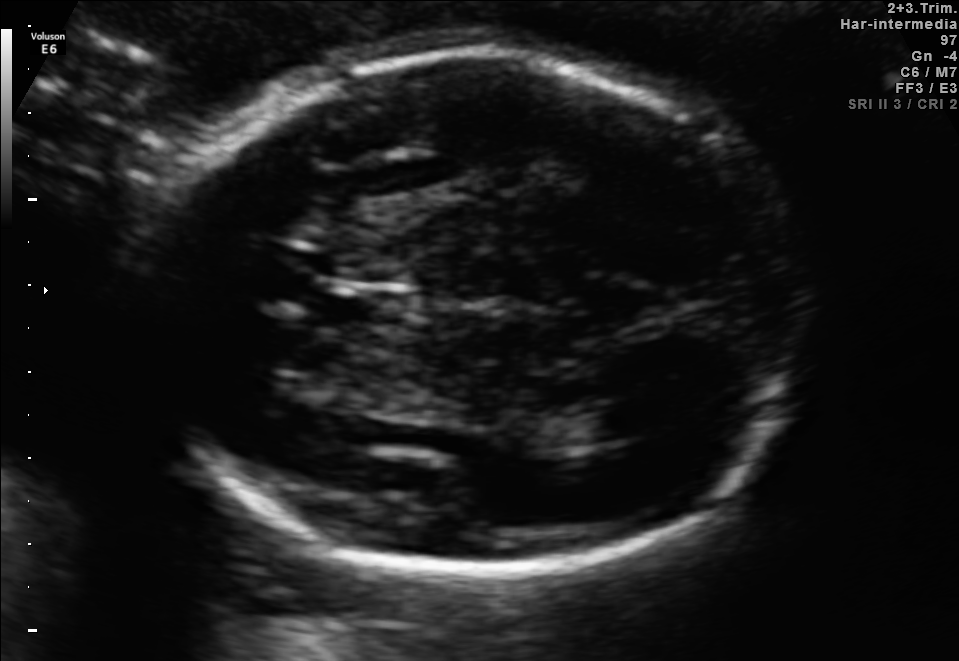
In this fetal brain, trans-thalamic plane, give the bounding box of the fetal head.

[150,50,801,583]